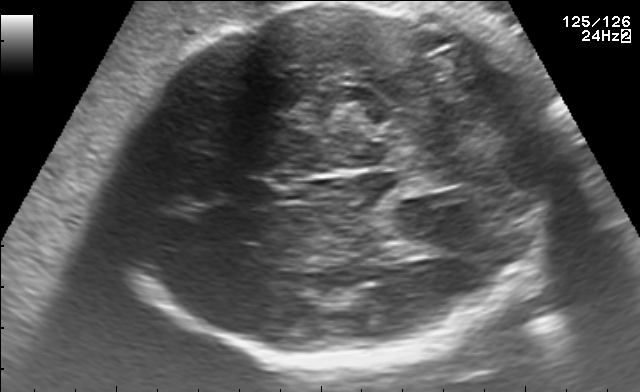
Which standard ultrasound plane is shown: fetal abdomen, fetal brain, fetal femur, fetal thorax, maternal cervix, or other? If it's fetal brain and one of the three standard brain planes (trans-thalamic, trans-cerebellum, trans-ventricular), name which.

Fetal brain (trans-thalamic plane)